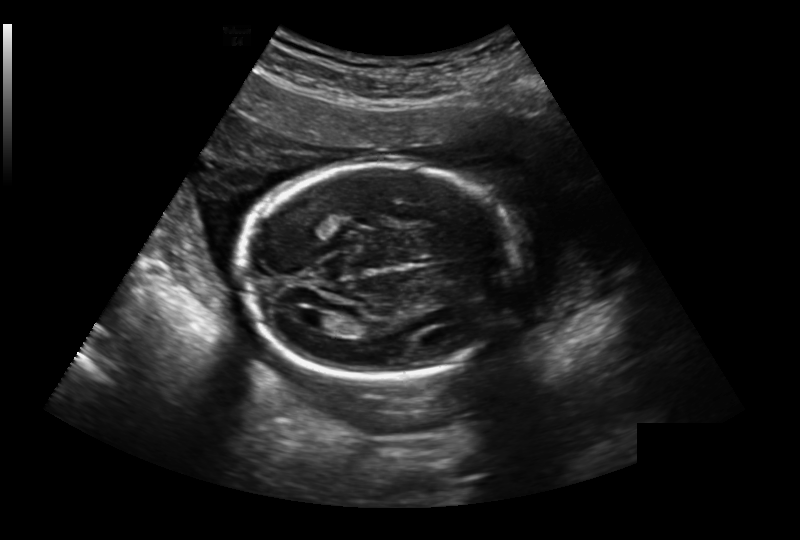
Fetal head ultrasound. Image width: 188.5 mm. Locate the fetal head and, if visible, the cavum septum pellucidum (CSP) and lateral ventricle (LV). Give bounding boxes as [x1,y1,x2,y2].

Head: [240,163,520,378]
Lateral ventricle: [302,309,338,333]